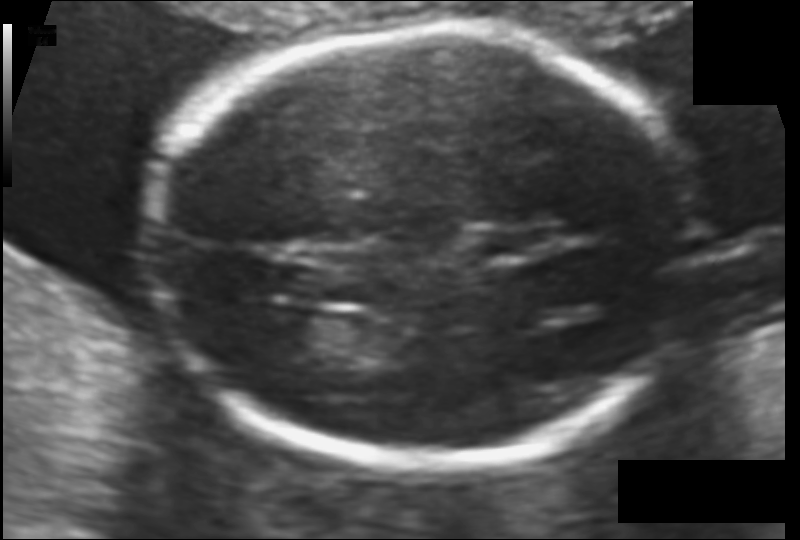
What is the fetal head circumference? Image width is 82.1 mm.

164.4 mm